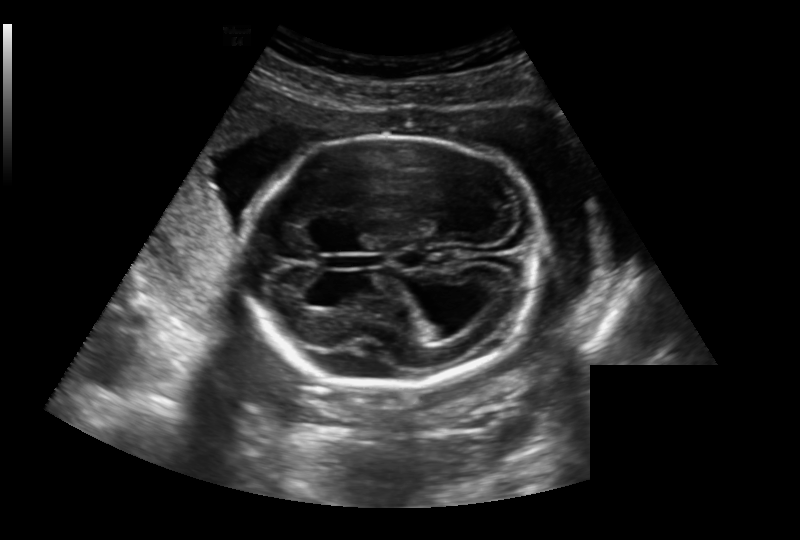
Fetal head ultrasound. Image width: 188.6 mm. Where is the fetal head?

Head bounding box: [242,136,541,385]